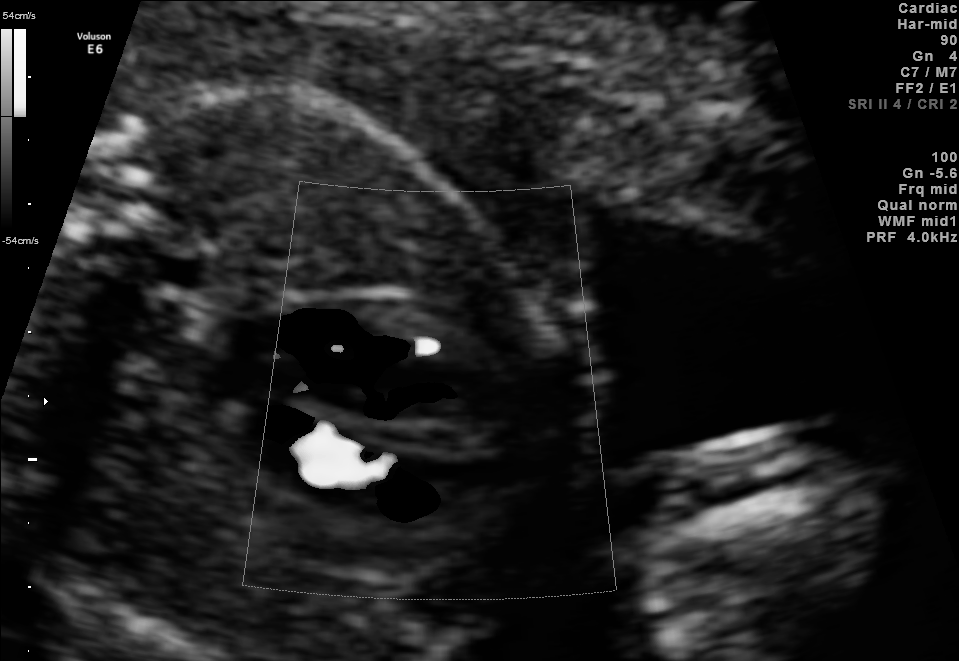
Classify this ultrasound image as one of these — fetal abdomen, fetal brain, fetal femur, fetal thorax, maternal cervix, or other. If it's fetal brain and one of the three standard brain planes (trans-thalamic, trans-cerebellum, trans-ventricular), name which.

Other